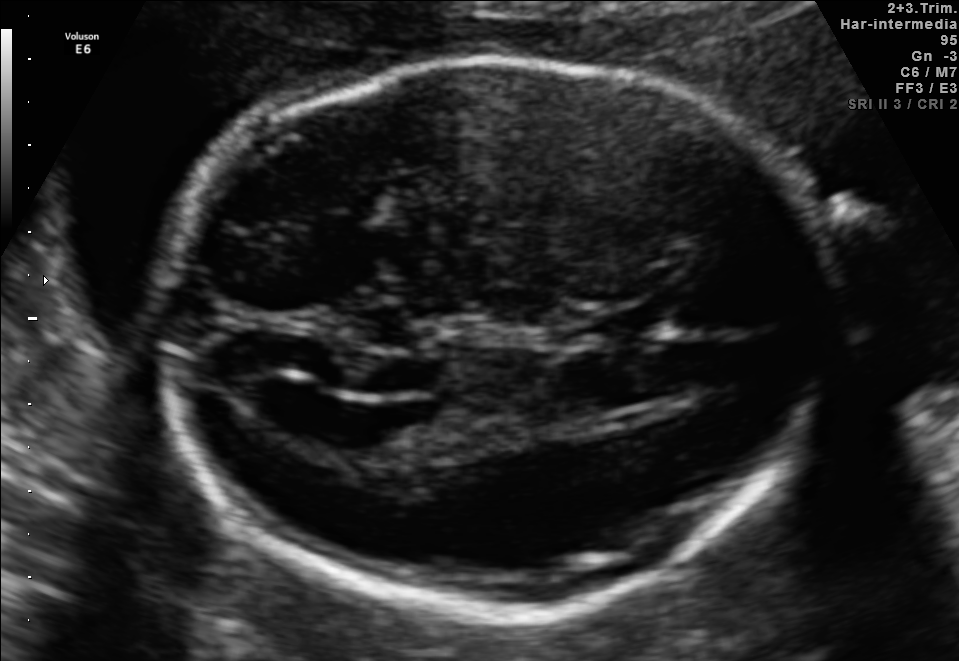
In this fetal brain, trans-ventricular plane, give the bounding box of the fetal head.

[143,47,864,626]